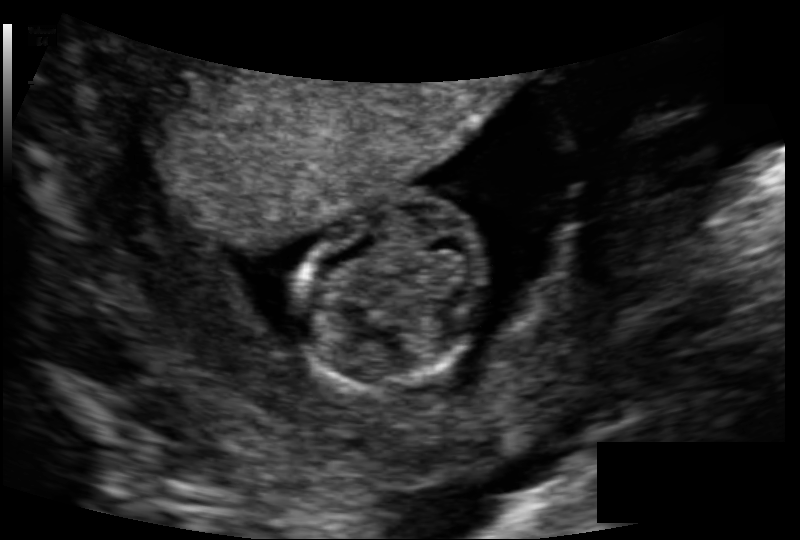
Fetal head ultrasound. Image width: 94.2 mm. Locate the fetal head and, if visible, the cavum septum pellucidum (CSP) and lateral ventricle (LV). Give bounding boxes as [x1,y1,x2,y2].

Head: [298,197,494,387]